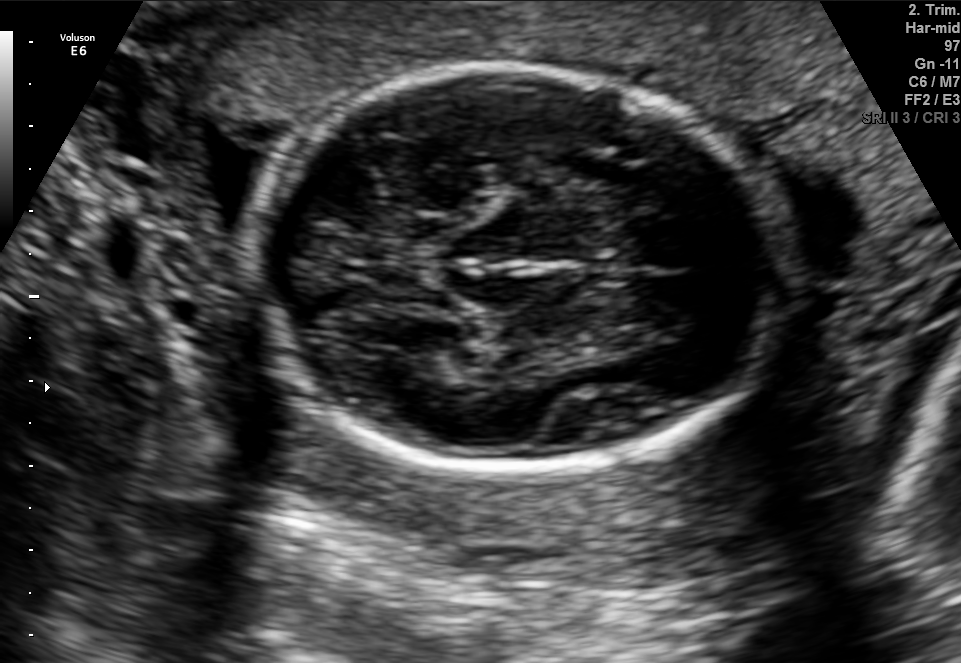
Fetal brain, trans-thalamic plane. Locate the fetal head.

Head: [254,68,776,468]